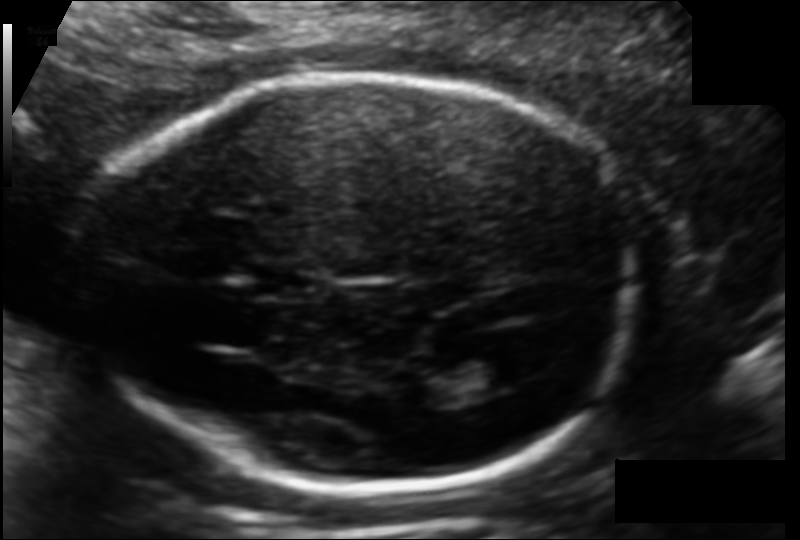
In this fetal head ultrasound, give bounding boxes for the head outline, cavum septum pellucidum (CSP), and lateral ventricle (LV), where visible. Image width: 90.5 mm.

Head: [88,78,632,490]
CSP: [251,265,317,298]
Lateral ventricle: [450,344,524,403]